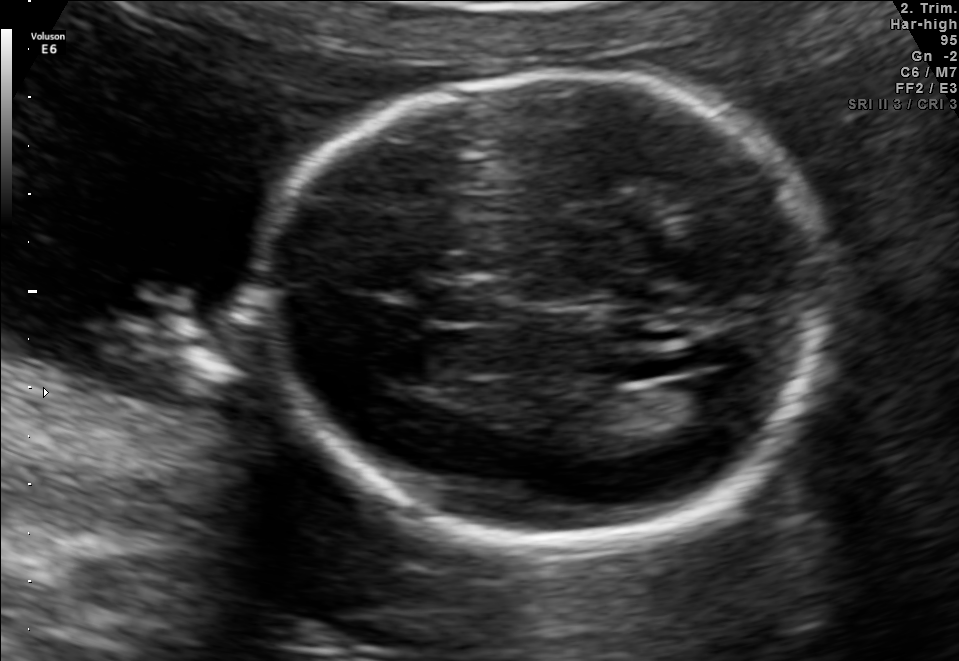
Fetal brain, trans-ventricular plane. Where is the fetal head?

Head bounding box: [244,65,855,556]